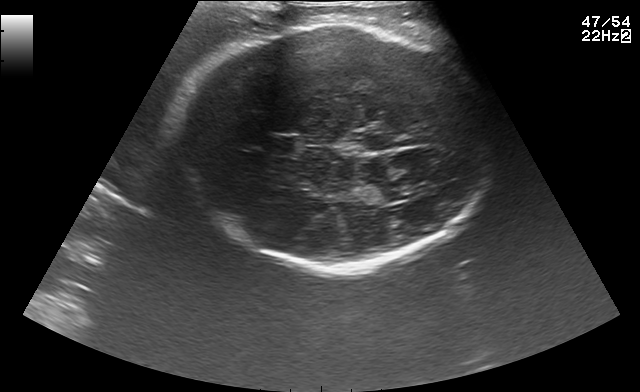
In this fetal brain, trans-thalamic plane, give the bounding box of the lateral ventricle.

[356,175,412,209]